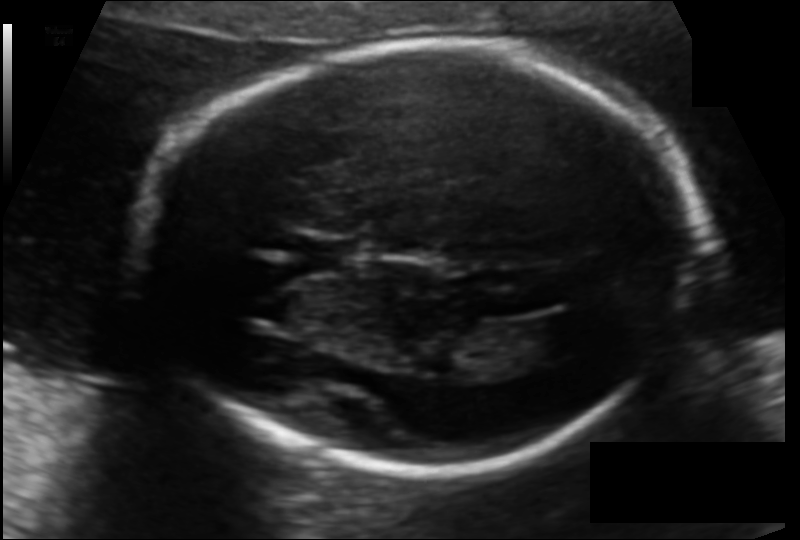
Fetal head ultrasound. Image width: 97.4 mm. Where is the cavum septum pellucidum?

CSP bounding box: [302,236,360,274]